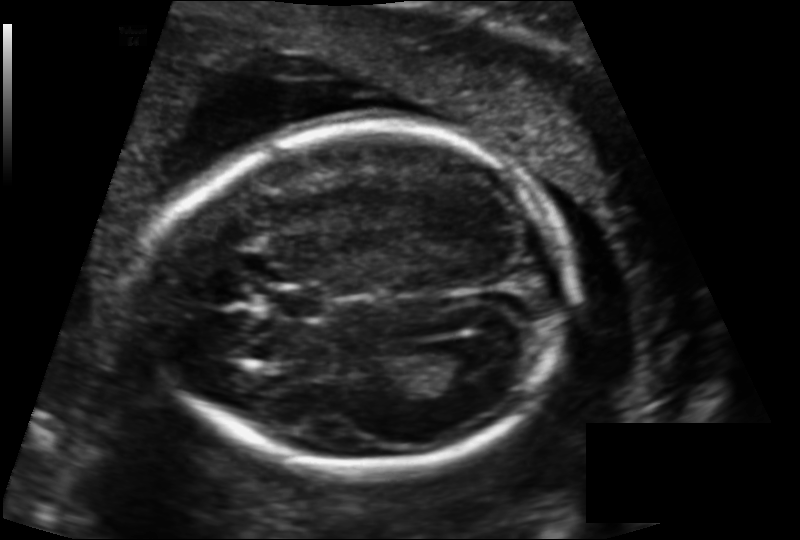
Estimate the fetal head circumference from this 2D ultrasound. Image width: 109.5 mm.

Head circumference: 168.4 mm.